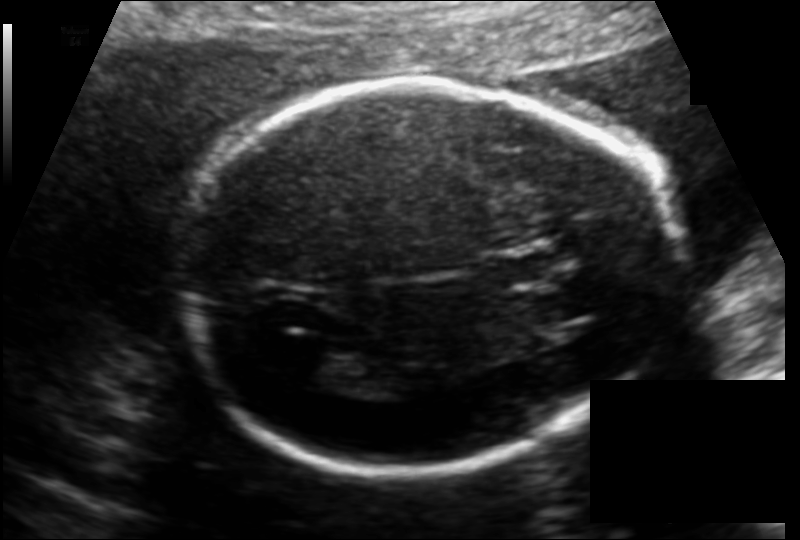
Measure the fetal head circumference shown in this ultrasound image. Image width: 104.3 mm.

Head circumference: 189.0 mm.